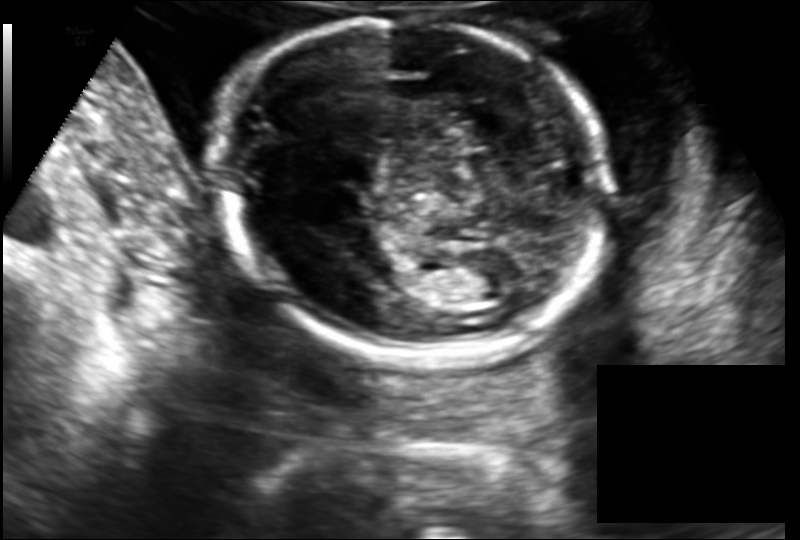
Estimate the fetal head circumference from this 2D ultrasound. Image width: 119.1 mm.

Head circumference: 175.4 mm.